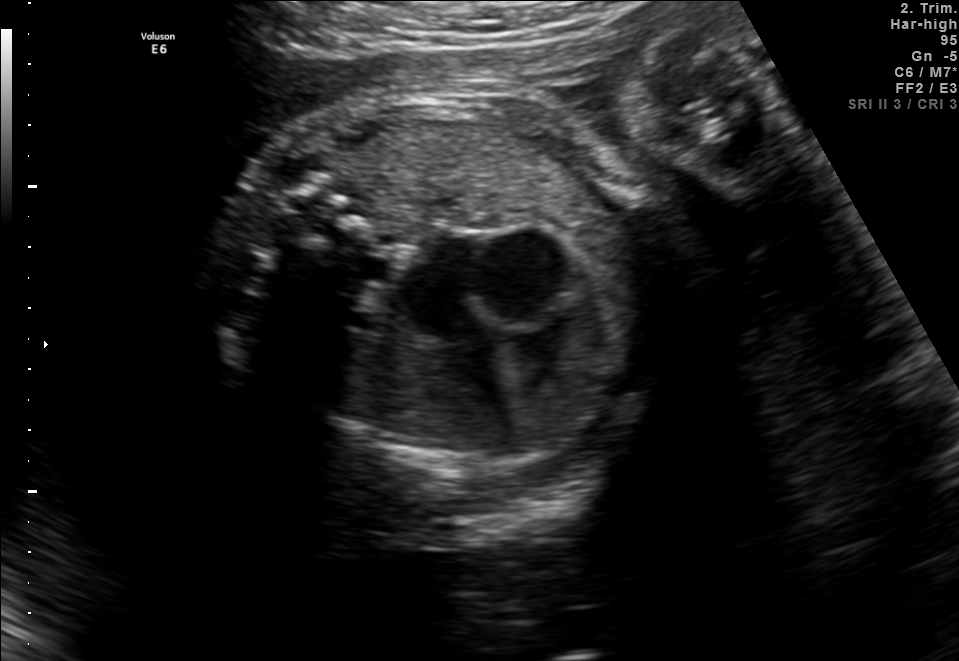
This is a 2D ultrasound frame. Does it show fetal abdomen, fetal brain, fetal femur, fetal thorax, maternal cervix, or other? If it's fetal brain and one of the three standard brain planes (trans-thalamic, trans-cerebellum, trans-ventricular), name which.

Fetal thorax